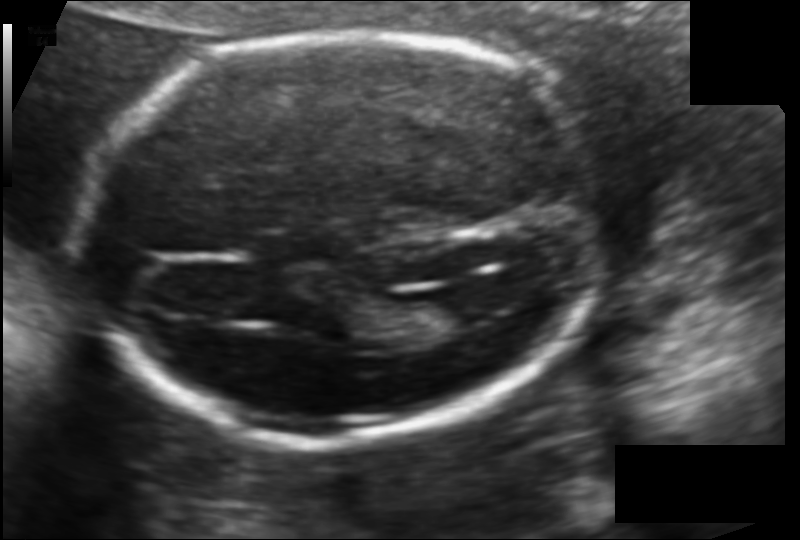
In this fetal head ultrasound, give the bounding box of the lateral ventricle. Image width: 94.7 mm.

[396,289,477,342]